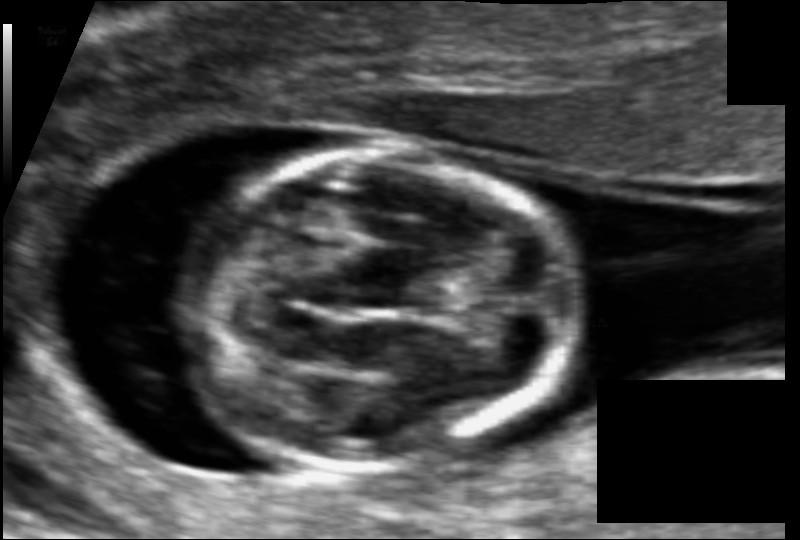
In this fetal head ultrasound, give the bounding box of the fetal head. Image width: 53.6 mm.

[186,154,567,469]